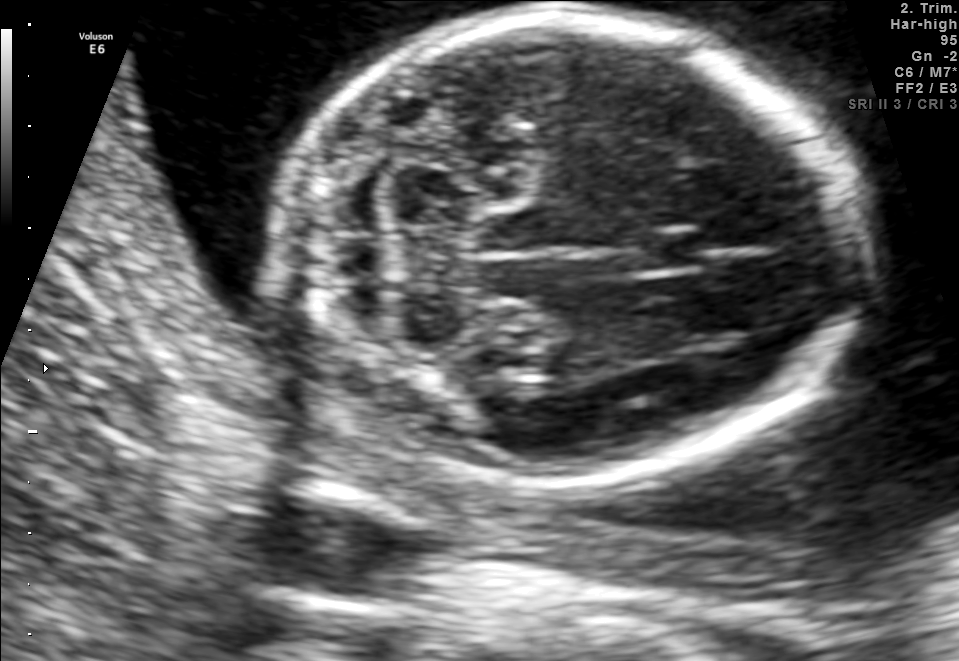
Fetal brain, trans-cerebellum plane. Give [x1,y1,x2,y2] bounding boxes for each visible structure among: fetal head, CSP, LV.

Head: [275,16,856,477]
CSP: [624,225,705,277]